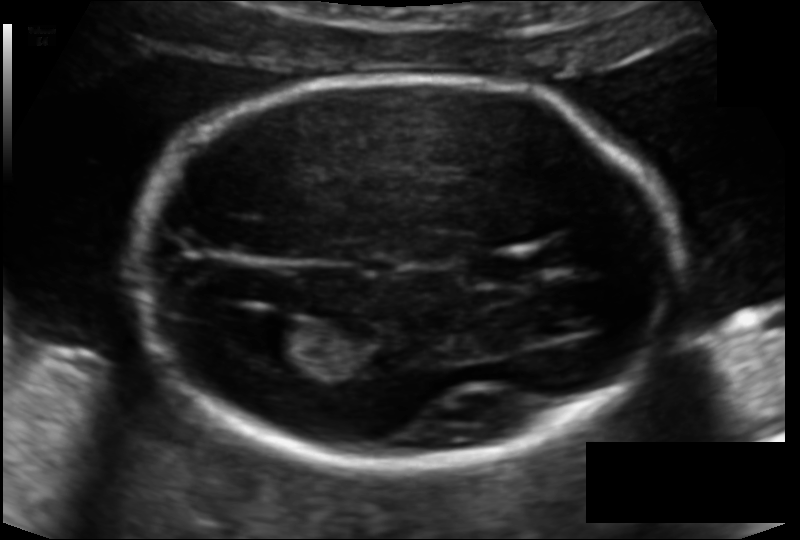
Estimate the fetal head circumference from this 2D ultrasound. Image width: 95.2 mm.

Head circumference: 176.7 mm.